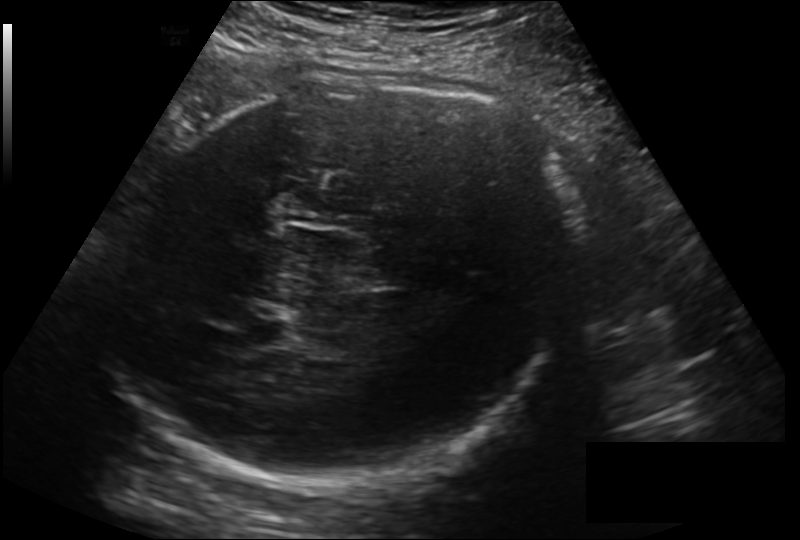
What is the fetal head circumference? Image width is 168.5 mm.

299.2 mm